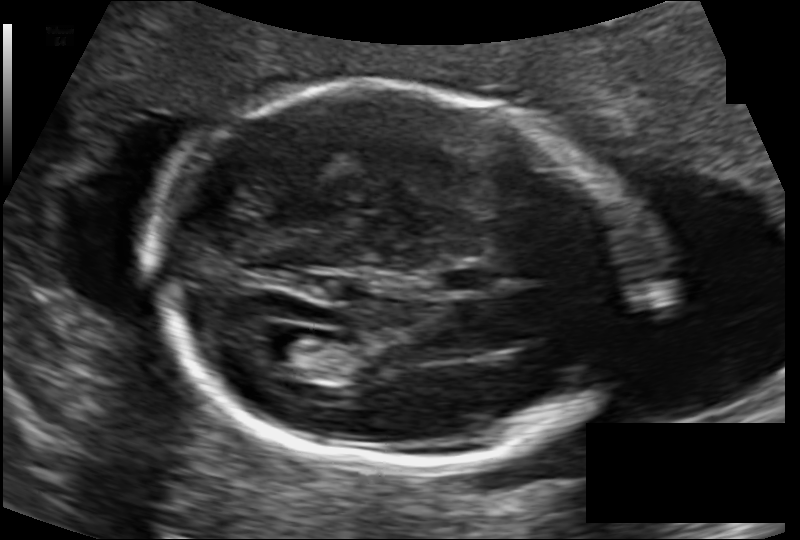
Fetal head ultrasound. Image width: 95.8 mm. Where is the cavum septum pellucidum?

CSP bounding box: [442,267,494,292]